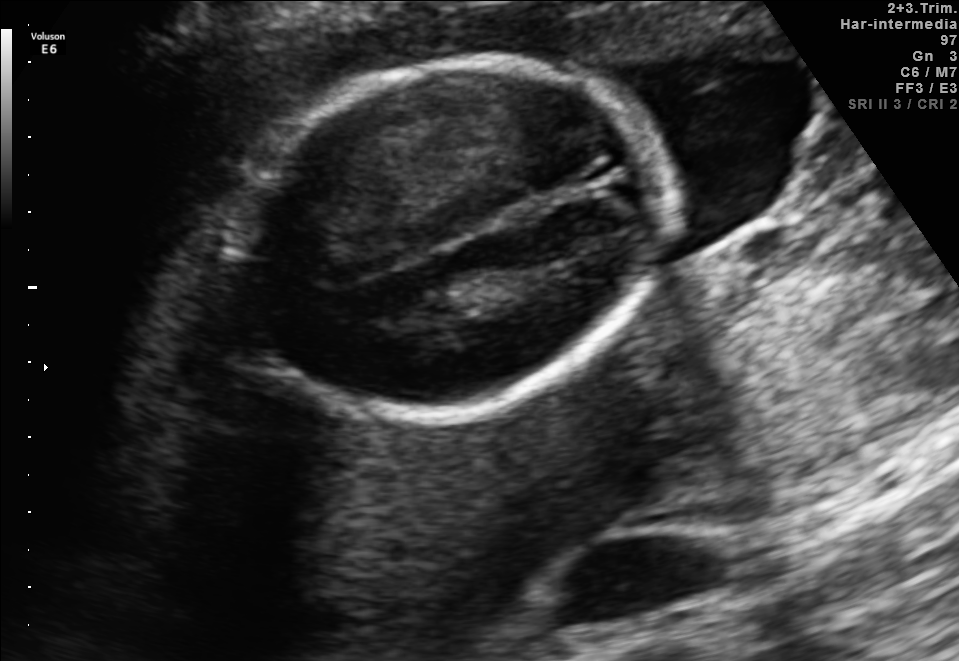
Fetal brain, trans-thalamic plane. Where is the fetal head?

Head bounding box: [231,61,668,414]